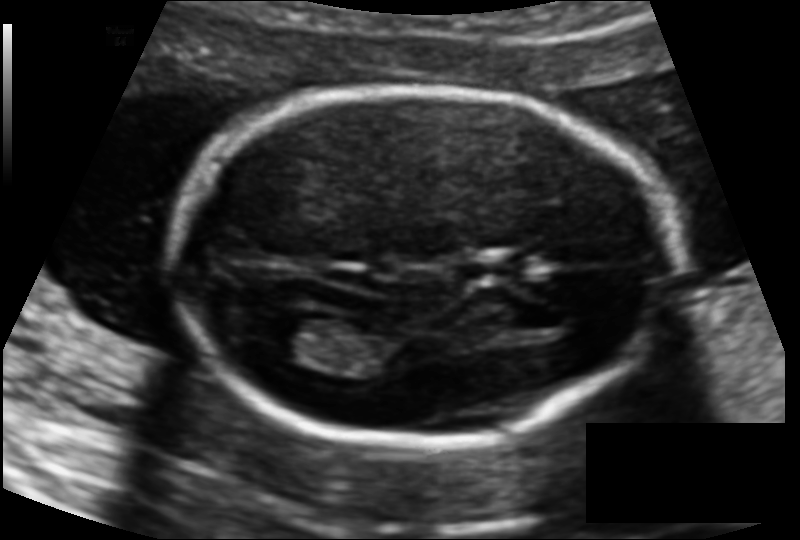
Fetal head ultrasound. Image width: 91.5 mm. Where is the fetal head?

Head bounding box: [173,86,677,444]